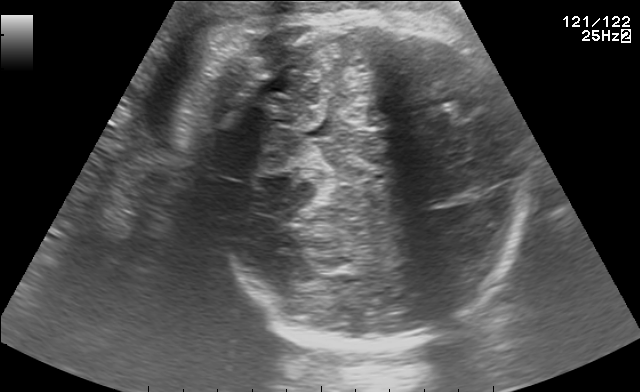
This is a 2D ultrasound frame. Does it show fetal abdomen, fetal brain, fetal femur, fetal thorax, maternal cervix, or other? If it's fetal brain and one of the three standard brain planes (trans-thalamic, trans-cerebellum, trans-ventricular), name which.

Fetal brain